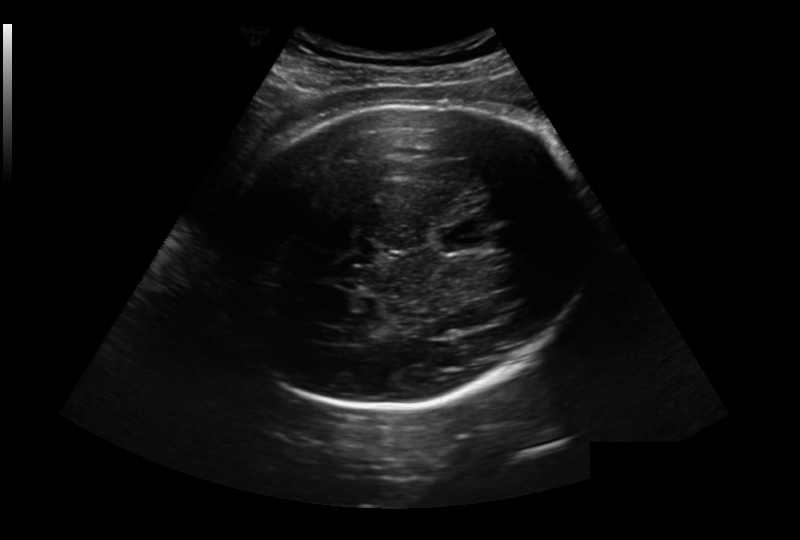
In this fetal head ultrasound, give the bounding box of the lateral ventricle. Image width: 224.8 mm.

[312,326,351,346]